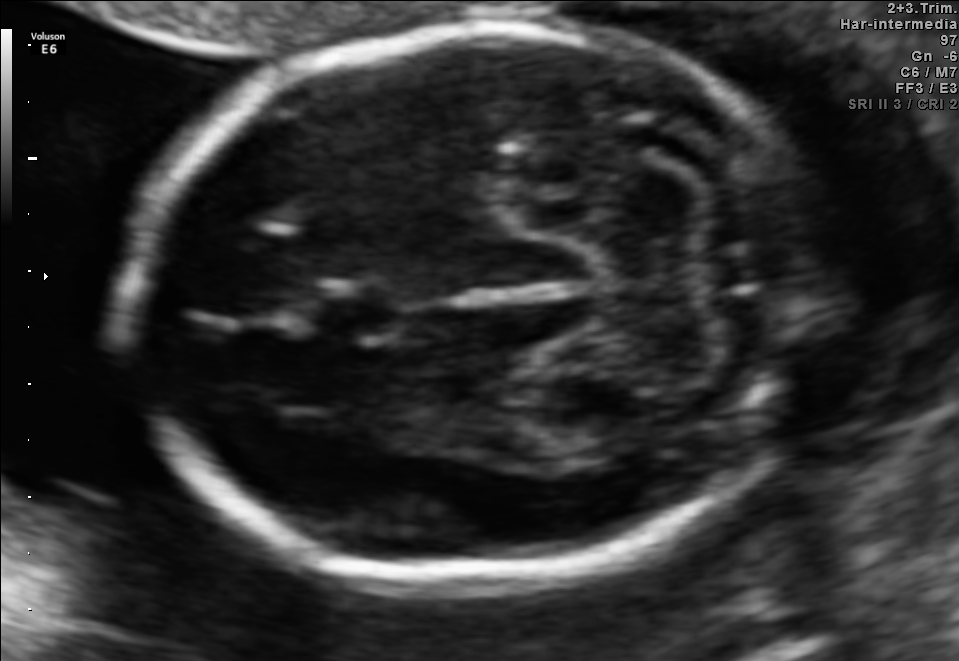
In this fetal brain, trans-cerebellum plane, give the bounding box of the cavum septum pellucidum.

[308,281,404,347]